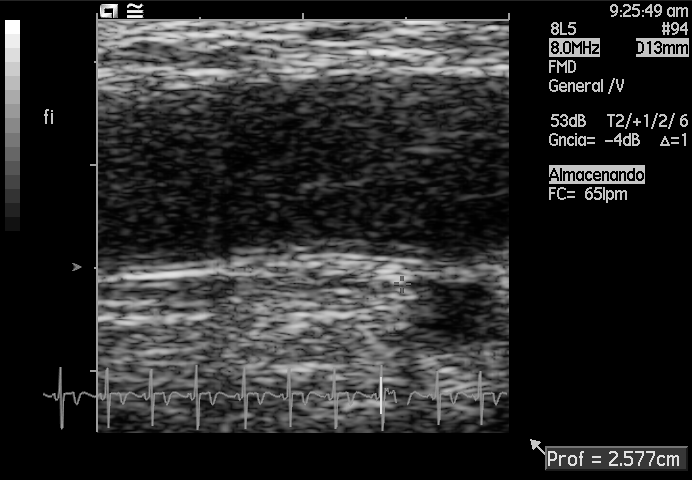
Identify the standard plane in this ultrasound image: fetal abdomen, fetal brain, fetal femur, fetal thorax, maternal cervix, or other. If it's fetal brain and one of the three standard brain planes (trans-thalamic, trans-cerebellum, trans-ventricular), name which.

Other